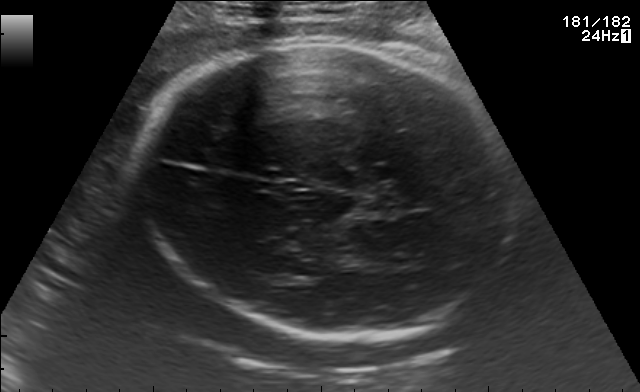
In this fetal brain, trans-thalamic plane, give bounding boxes for the head outline, cavum septum pellucidum (CSP), and lateral ventricle (LV), where visible.

Head: [138,41,511,336]